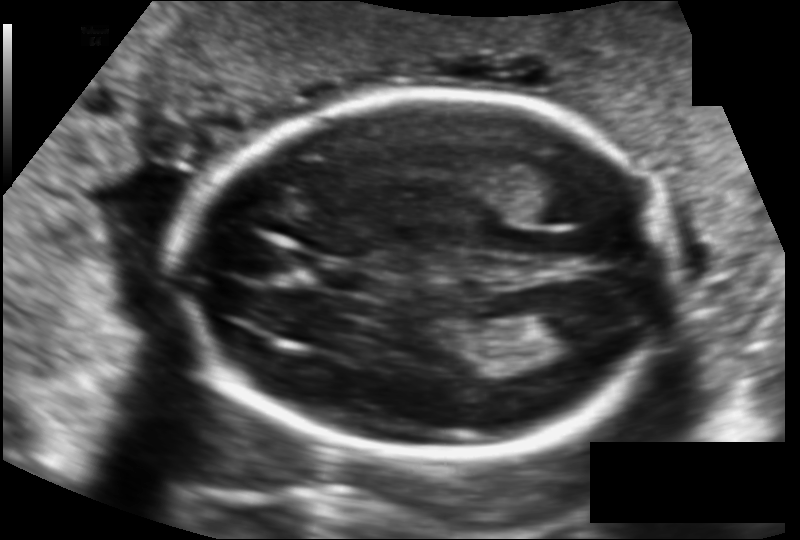
Fetal head ultrasound. Image width: 98.9 mm. Locate the cavum septum pellucidum.

CSP: [317,259,380,299]